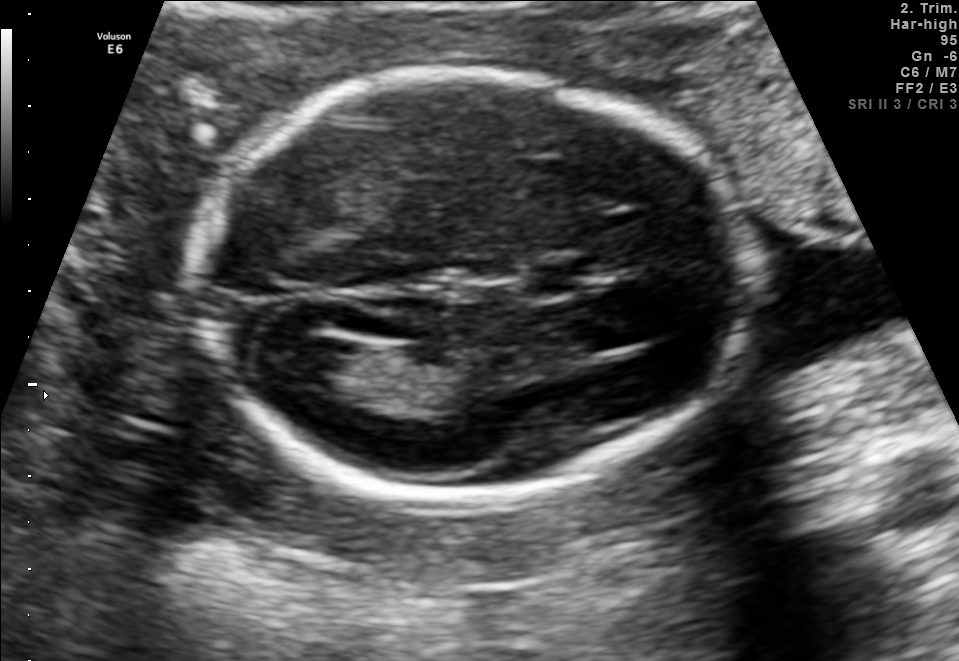
Identify the standard plane in this ultrasound image: fetal abdomen, fetal brain, fetal femur, fetal thorax, maternal cervix, or other. If it's fetal brain and one of the three standard brain planes (trans-thalamic, trans-cerebellum, trans-ventricular), name which.

Fetal brain (trans-ventricular plane)